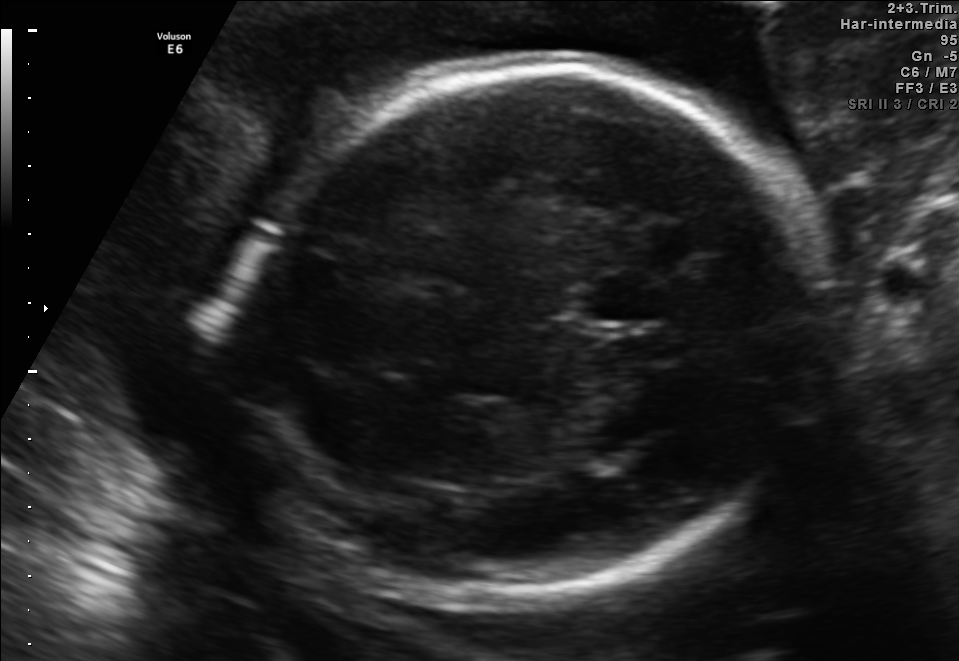
In this fetal brain, trans-thalamic plane, give the bounding box of the fetal head.

[233,65,804,608]